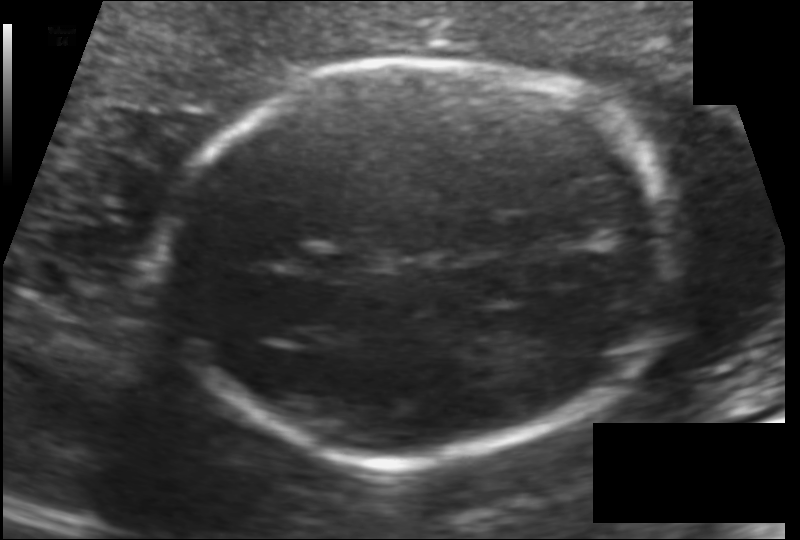
What is the fetal head circumference? Image width is 95.9 mm.

176.9 mm